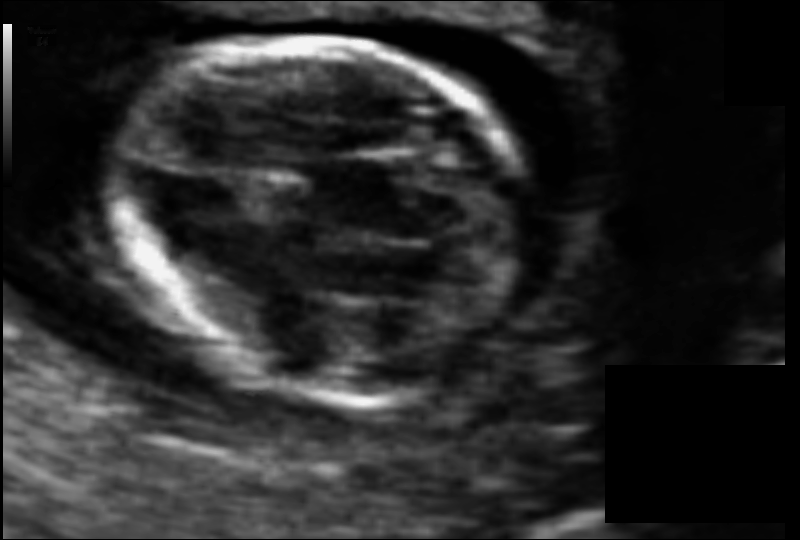
Fetal head ultrasound. Image width: 51.5 mm. Locate the fetal head.

Head: [112,39,540,399]